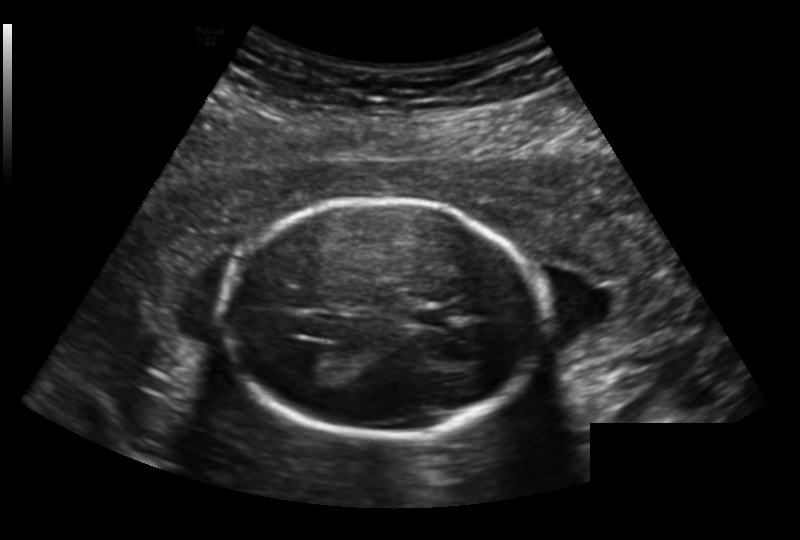
What is the fetal head circumference? Image width is 152.4 mm.

176.7 mm